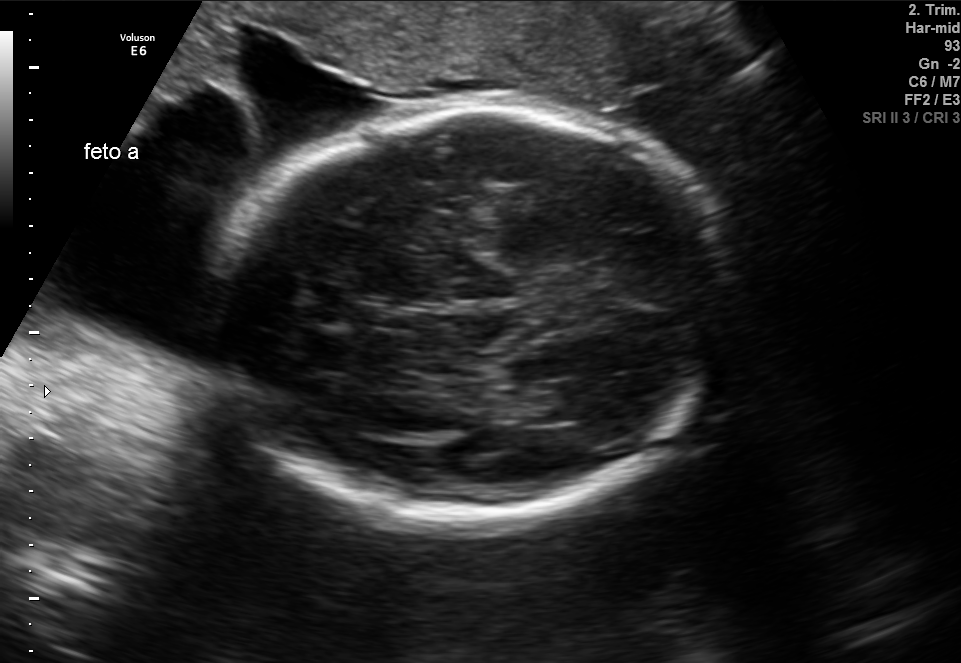
In this fetal brain, trans-thalamic plane, give the bounding box of the fetal head.

[219,108,728,513]